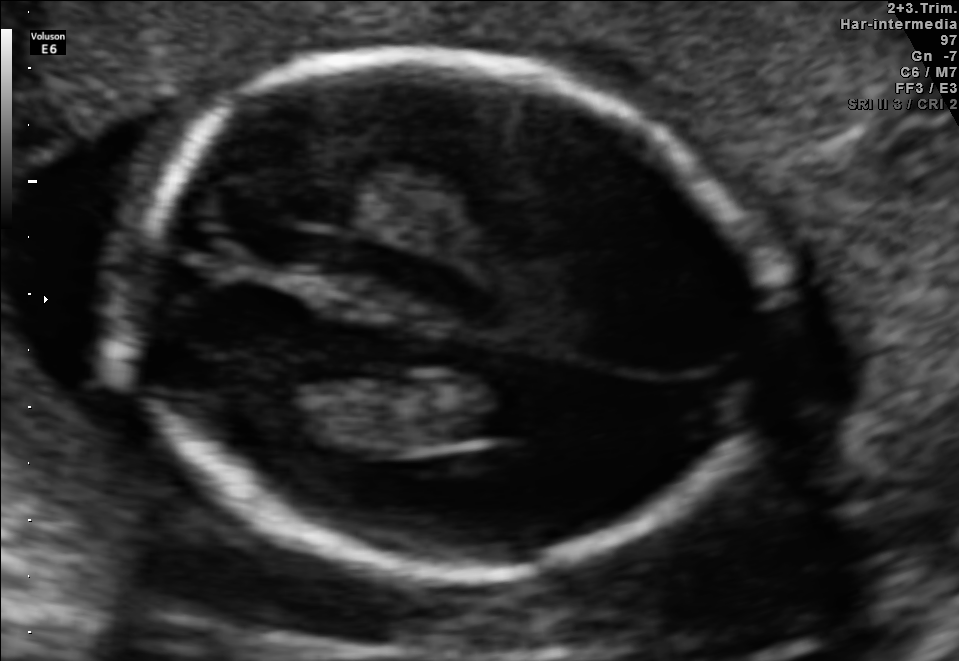
In this fetal brain, trans-ventricular plane, give bounding boxes for the head outline, cavum septum pellucidum (CSP), and lateral ventricle (LV), where visible.

Head: [91,42,796,591]